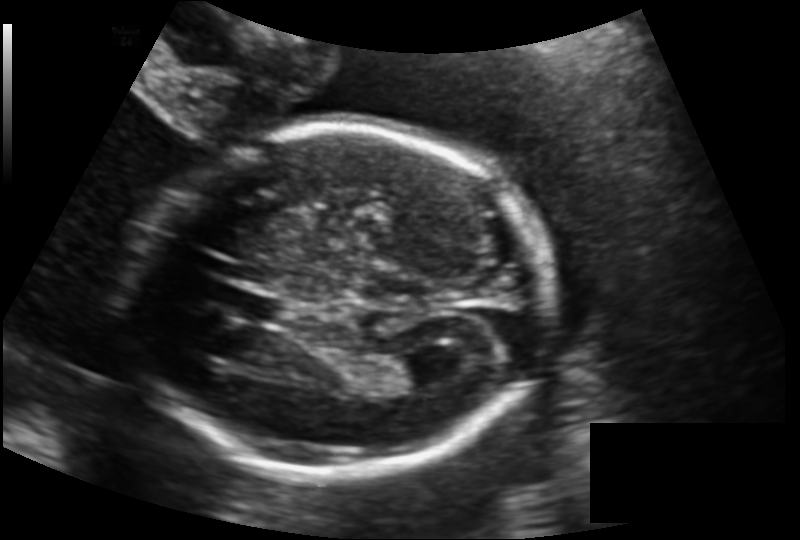
Fetal head ultrasound. Image width: 117.2 mm. Where is the lateral ventricle?

Lateral ventricle bounding box: [385,350,446,390]